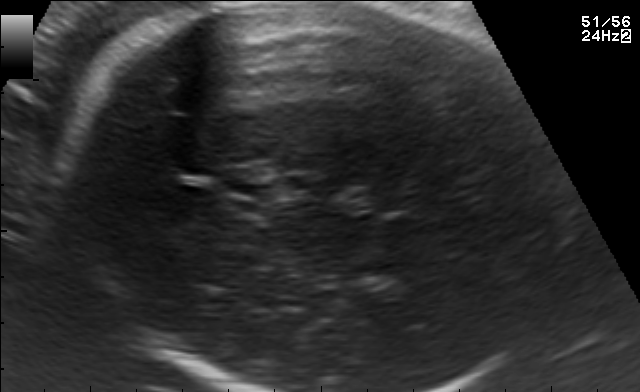
In this fetal brain, trans-thalamic plane, give the bounding box of the fetal head.

[69,4,553,391]